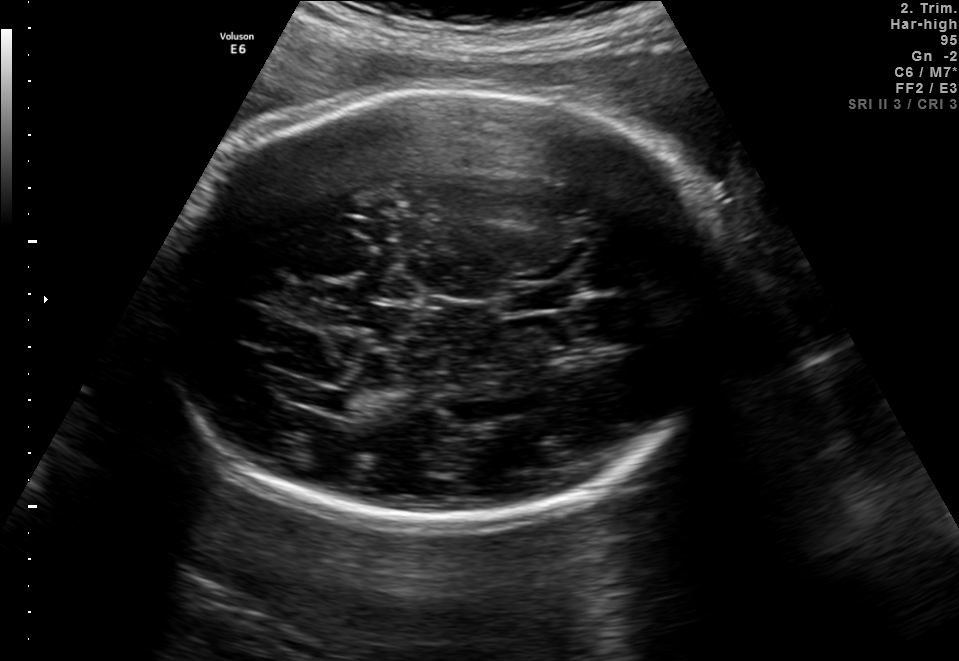
Fetal brain, trans-thalamic plane. Give [x1,y1,x2,y2] bounding boxes for each visible structure among: fetal head, CSP, LV.

Head: [160,89,731,524]
CSP: [504,284,568,312]
Lateral ventricle: [284,377,357,419]